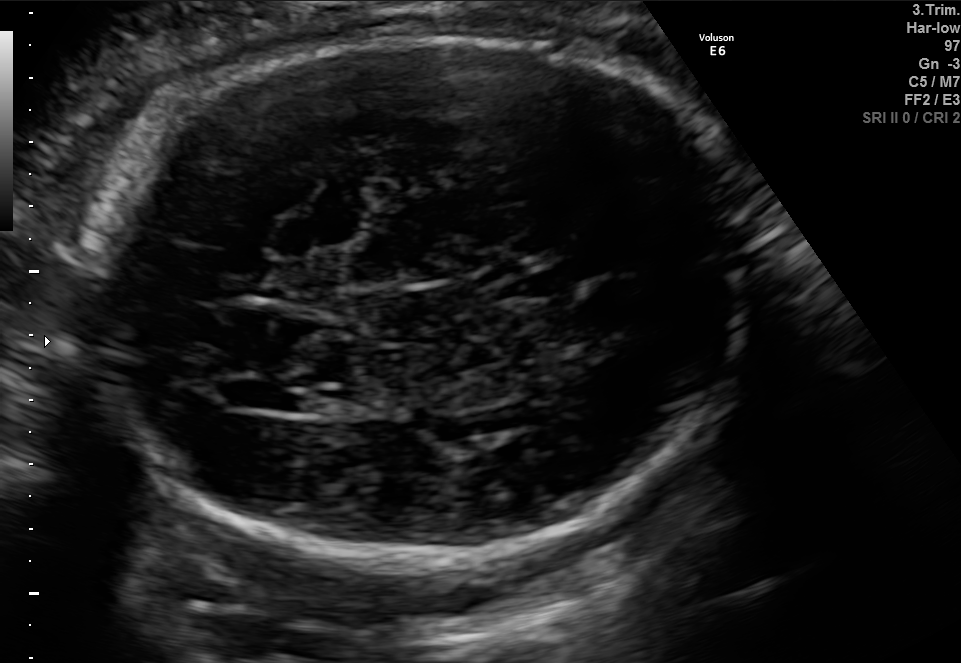
In this fetal brain, trans-ventricular plane, give bounding boxes for the head outline, cavum septum pellucidum (CSP), and lateral ventricle (LV), where visible.

Head: [72,23,765,566]